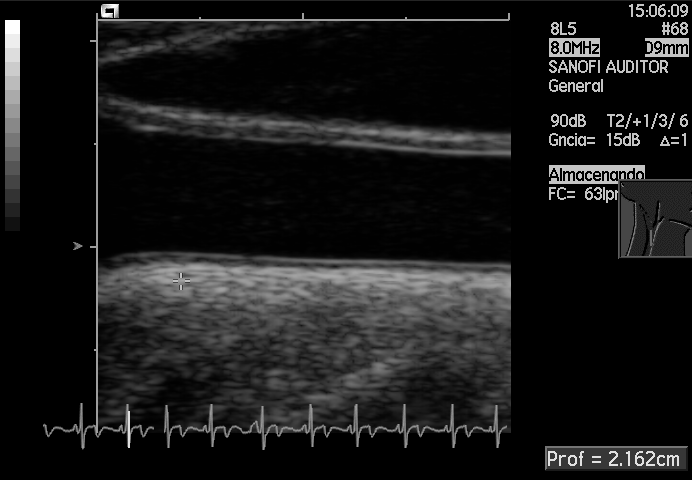
This is a 2D ultrasound frame. Does it show fetal abdomen, fetal brain, fetal femur, fetal thorax, maternal cervix, or other? If it's fetal brain and one of the three standard brain planes (trans-thalamic, trans-cerebellum, trans-ventricular), name which.

Other